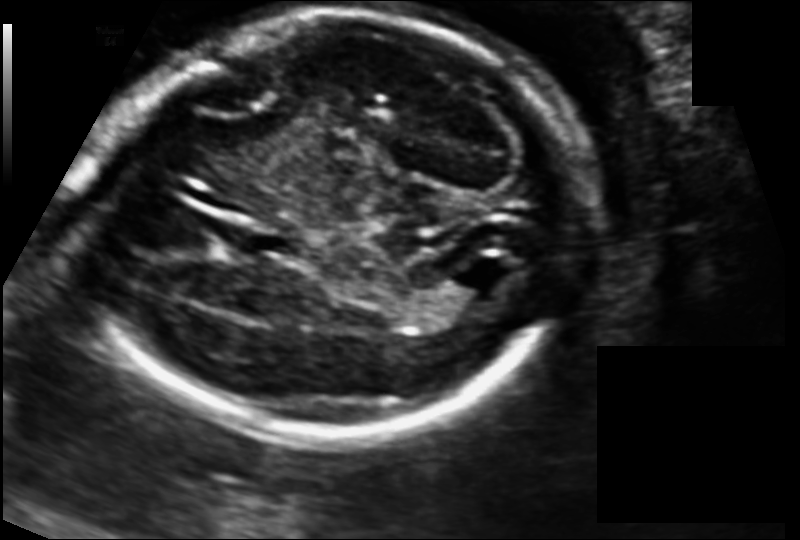
In this fetal head ultrasound, give the bounding box of the fetal head. Image width: 100.4 mm.

[98,11,582,440]